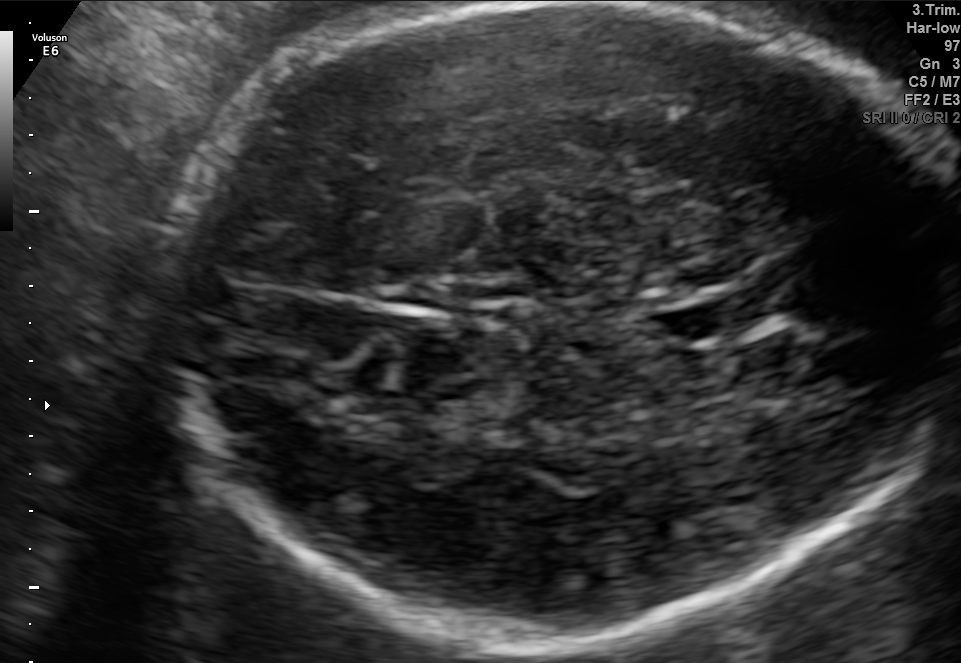
Fetal brain, trans-thalamic plane. Locate the fetal head.

Head: [169,3,952,650]